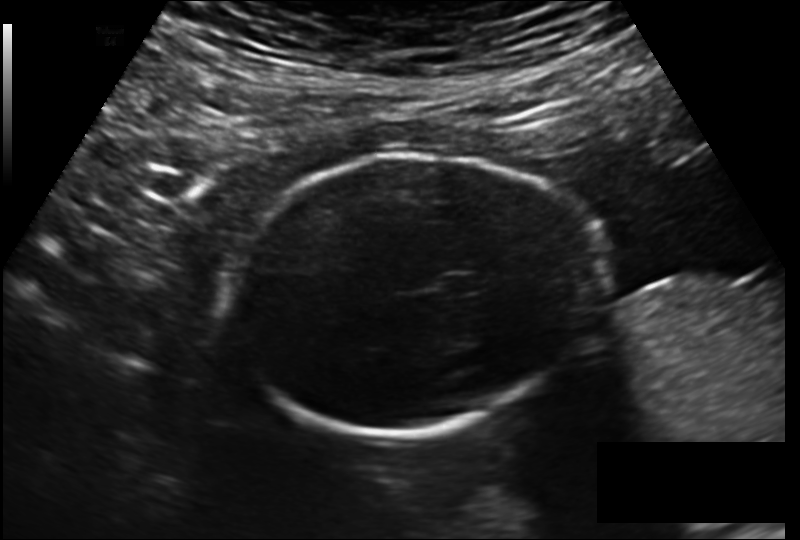
Fetal head ultrasound. Image width: 142.1 mm. Locate the fetal head.

Head: [237,151,596,438]